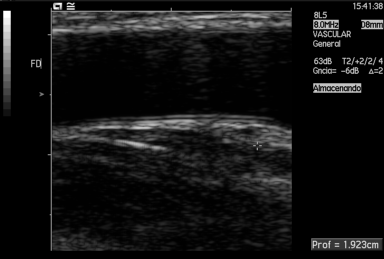
Identify the standard plane in this ultrasound image: fetal abdomen, fetal brain, fetal femur, fetal thorax, maternal cervix, or other. If it's fetal brain and one of the three standard brain planes (trans-thalamic, trans-cerebellum, trans-ventricular), name which.

Other